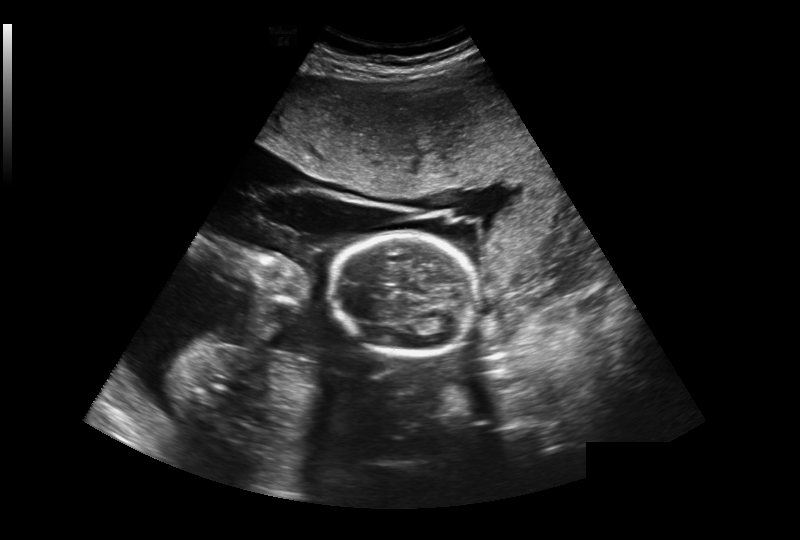
From this fetal ultrasound, estimate the head circumference (image width 314.6 mm).

Head circumference: 172.7 mm.